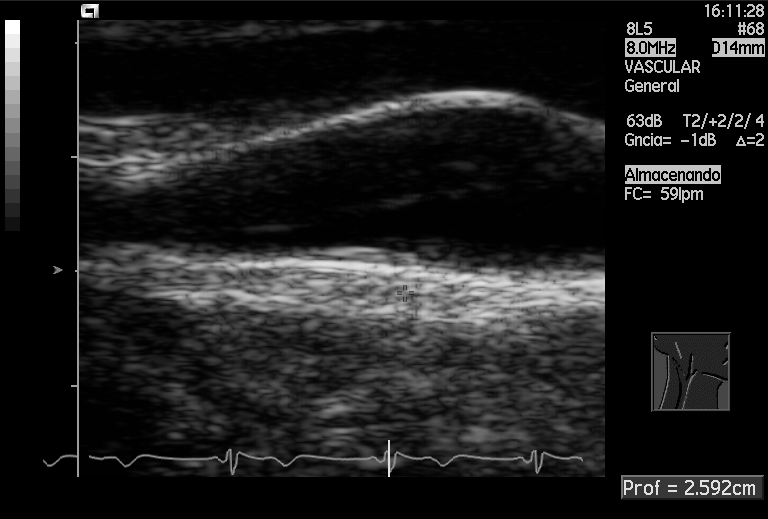
This is a 2D ultrasound frame. Does it show fetal abdomen, fetal brain, fetal femur, fetal thorax, maternal cervix, or other? If it's fetal brain and one of the three standard brain planes (trans-thalamic, trans-cerebellum, trans-ventricular), name which.

Other